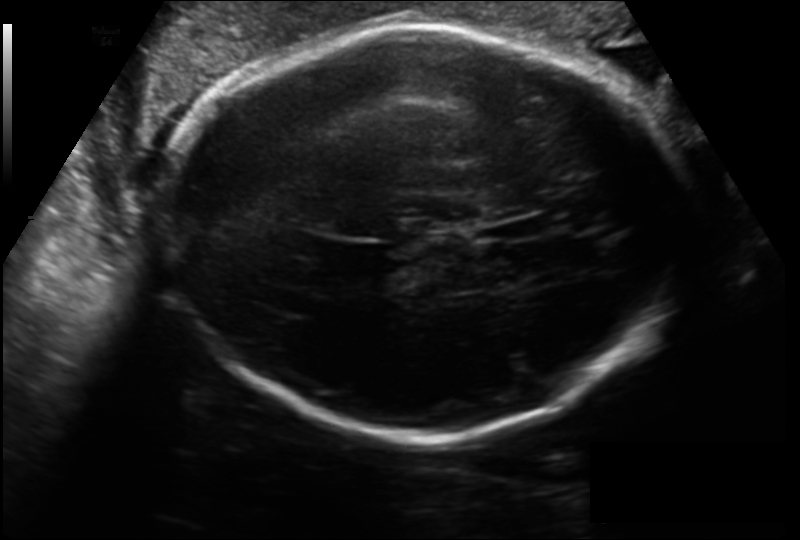
Fetal head ultrasound. Image width: 158.9 mm. Give [x1,y1,x2,y2] bounding boxes for each visible structure among: fetal head, CSP, LV.

Head: [168,26,681,440]